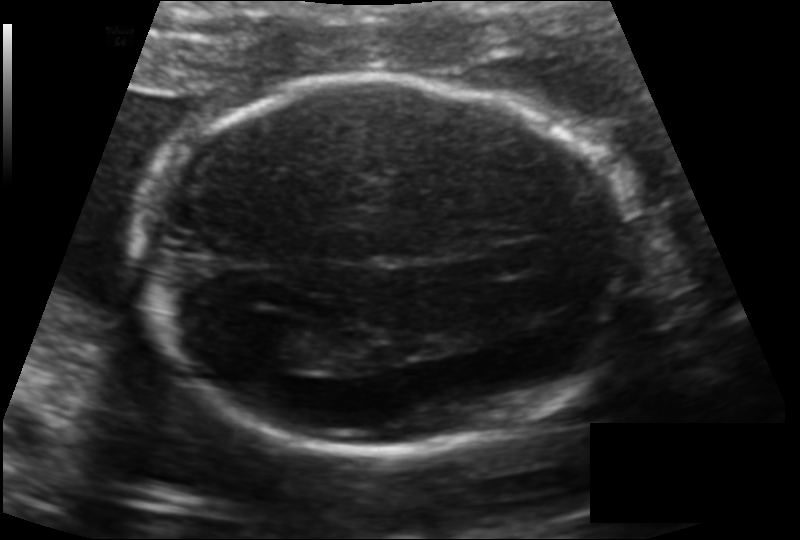
From this fetal ultrasound, estimate the head circumference (image width 107.0 mm).

Head circumference: 192.5 mm.